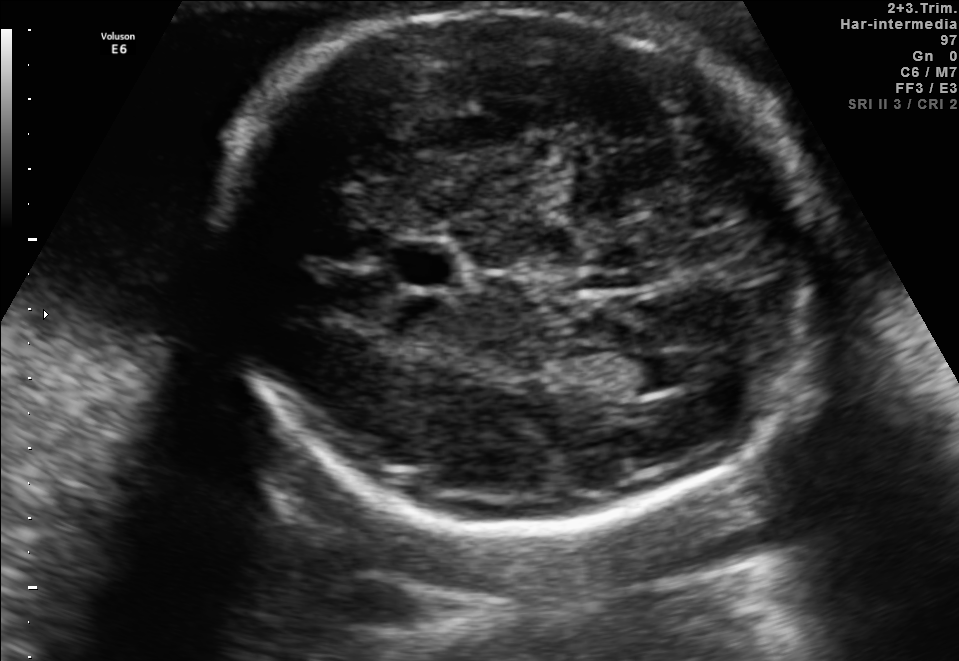
Fetal brain, trans-ventricular plane. Where is the lateral ventricle?

Lateral ventricle bounding box: [623,343,701,397]